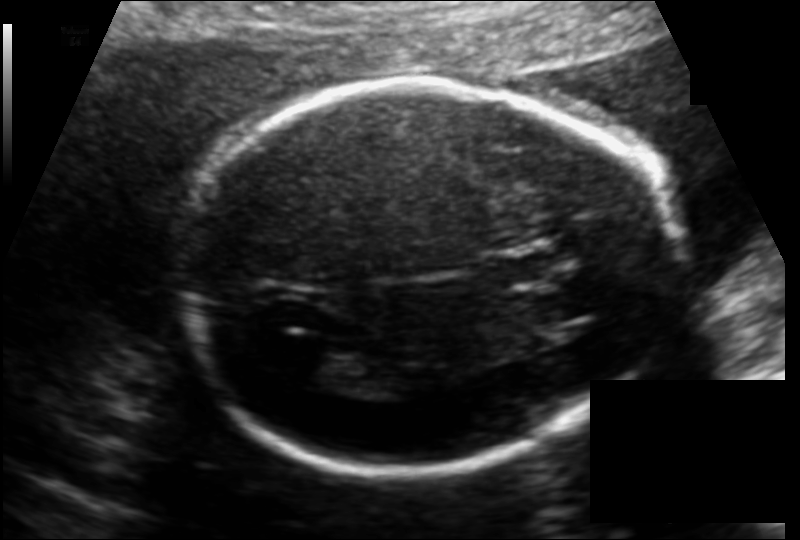
From this fetal ultrasound, estimate the head circumference (image width 104.3 mm).

Head circumference: 189.0 mm.